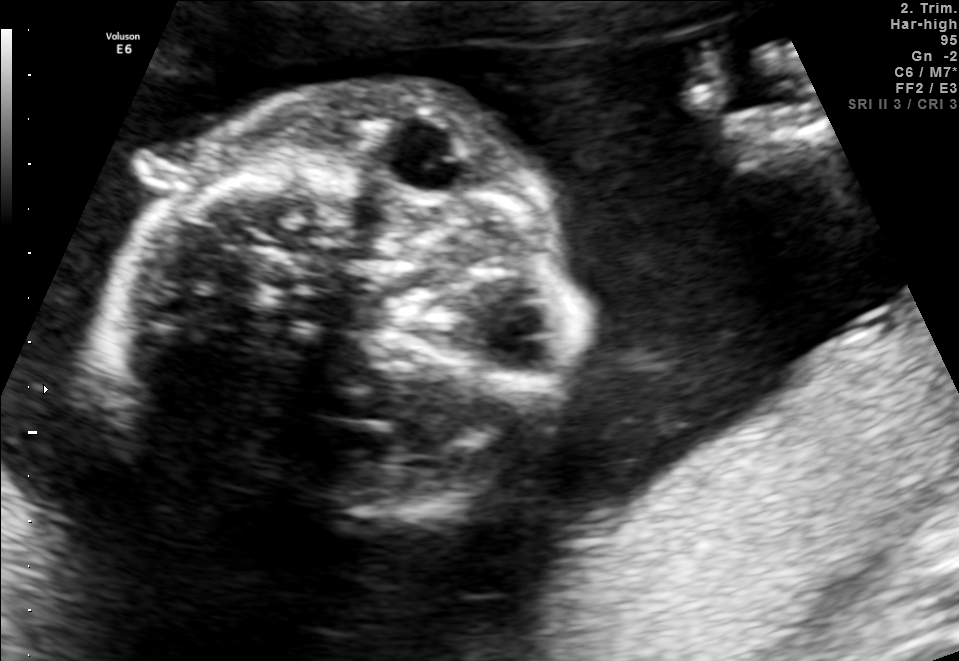
Classify this ultrasound image as one of these — fetal abdomen, fetal brain, fetal femur, fetal thorax, maternal cervix, or other. If it's fetal brain and one of the three standard brain planes (trans-thalamic, trans-cerebellum, trans-ventricular), name which.

Other